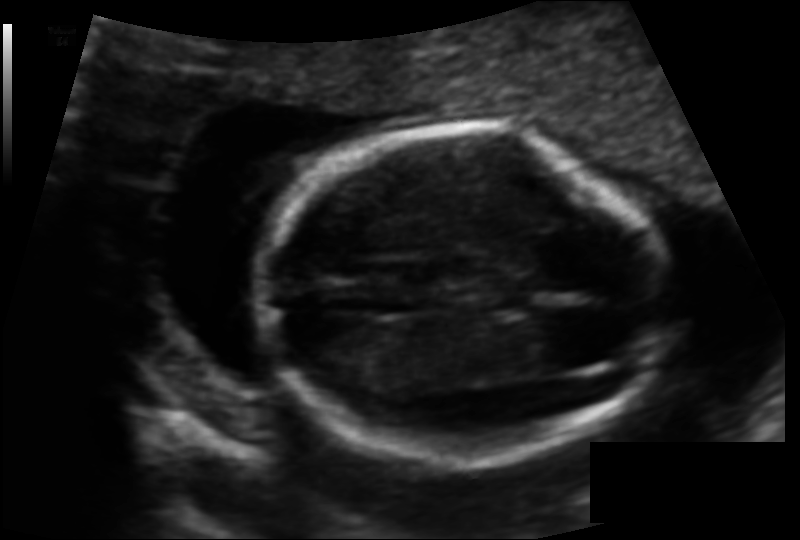
Measure the fetal head circumference shown in this ultrasound image. Image width: 81.7 mm.

Head circumference: 123.5 mm.